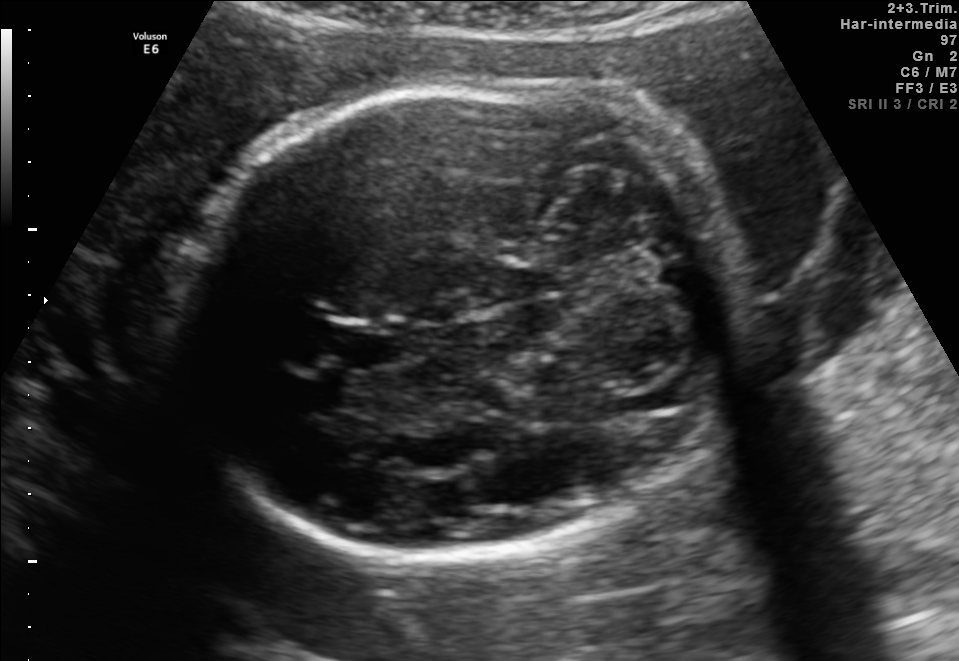
Fetal brain, trans-cerebellum plane. Where is the fetal head?

Head bounding box: [174,77,739,558]